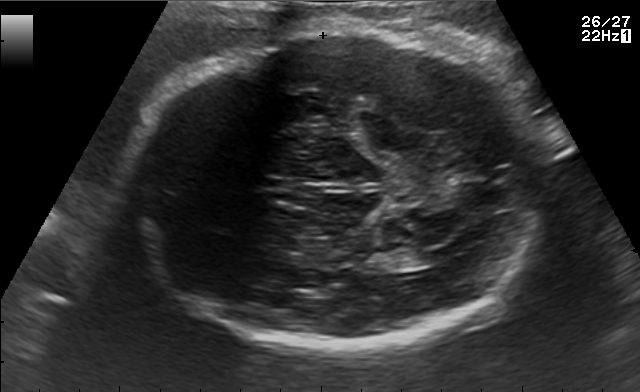
In this fetal brain, trans-ventricular plane, give bounding boxes for the head outline, cavum septum pellucidum (CSP), and lateral ventricle (LV), where visible.

Head: [125,28,554,354]
CSP: [263,174,322,197]